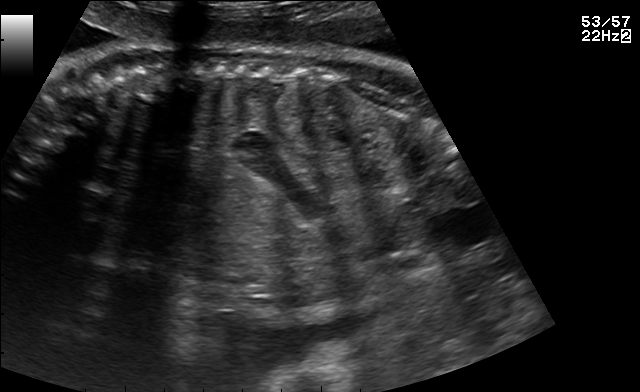
Classify this ultrasound image as one of these — fetal abdomen, fetal brain, fetal femur, fetal thorax, maternal cervix, or other. If it's fetal brain and one of the three standard brain planes (trans-thalamic, trans-cerebellum, trans-ventricular), name which.

Other